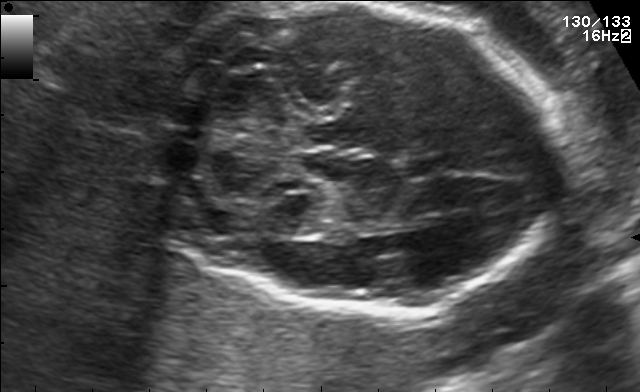
Fetal brain, trans-cerebellum plane. Where is the fetal head?

Head bounding box: [150,4,561,315]